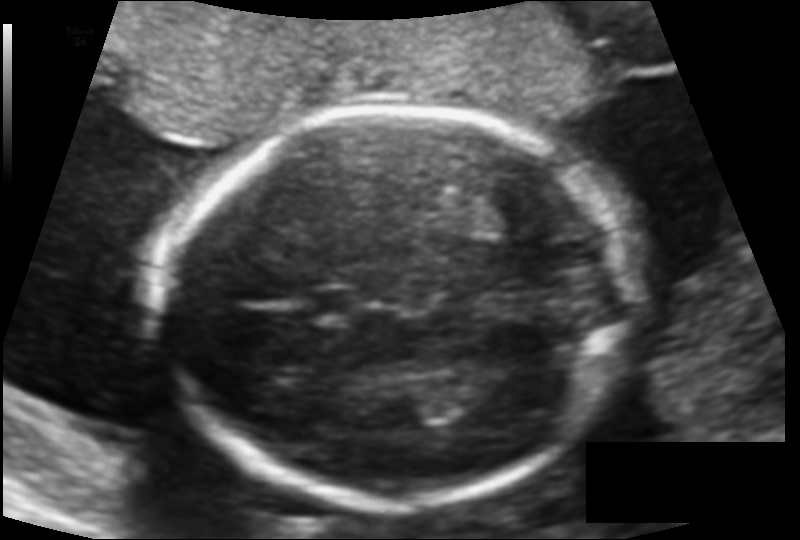
In this fetal head ultrasound, give the bounding box of the cavum septum pellucidum. Image width: 97.0 mm.

[307,285,363,324]